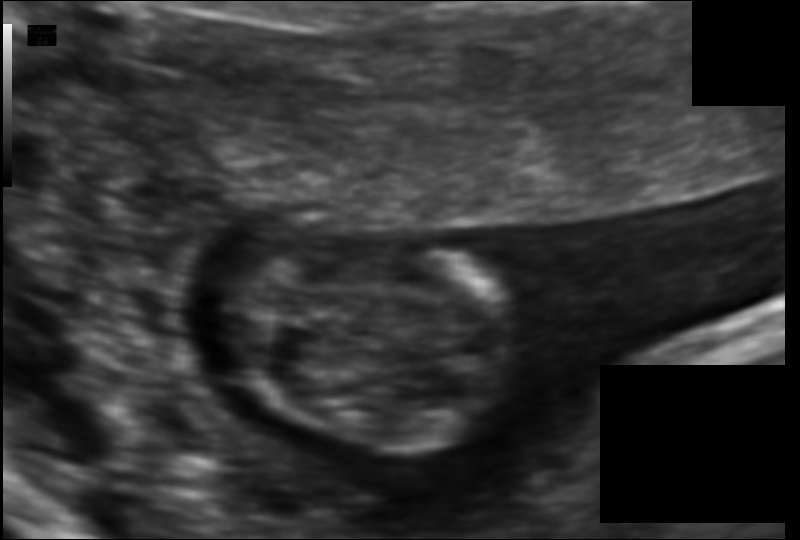
Measure the fetal head circumference shown in this ultrasound image. Image width: 62.1 mm.

Head circumference: 62.1 mm.